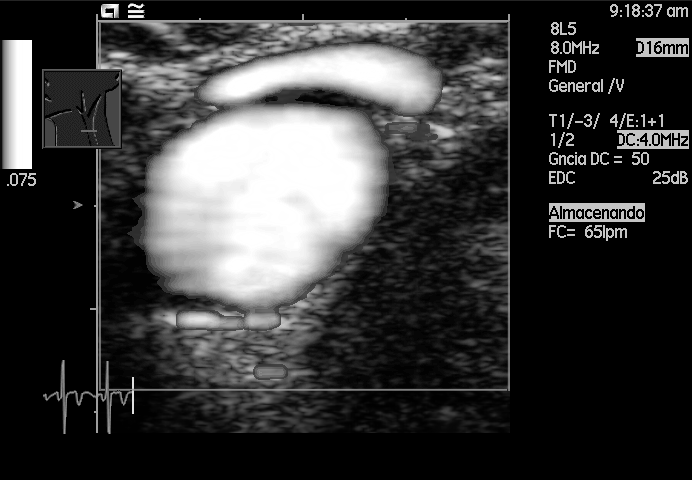
Identify the standard plane in this ultrasound image: fetal abdomen, fetal brain, fetal femur, fetal thorax, maternal cervix, or other. If it's fetal brain and one of the three standard brain planes (trans-thalamic, trans-cerebellum, trans-ventricular), name which.

Other